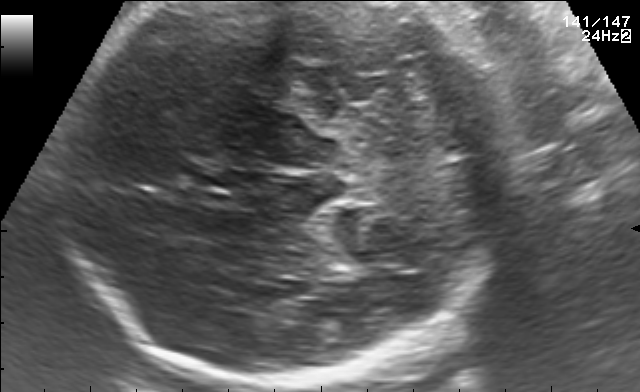
Which standard ultrasound plane is shown: fetal abdomen, fetal brain, fetal femur, fetal thorax, maternal cervix, or other? If it's fetal brain and one of the three standard brain planes (trans-thalamic, trans-cerebellum, trans-ventricular), name which.

Fetal brain (trans-cerebellum plane)